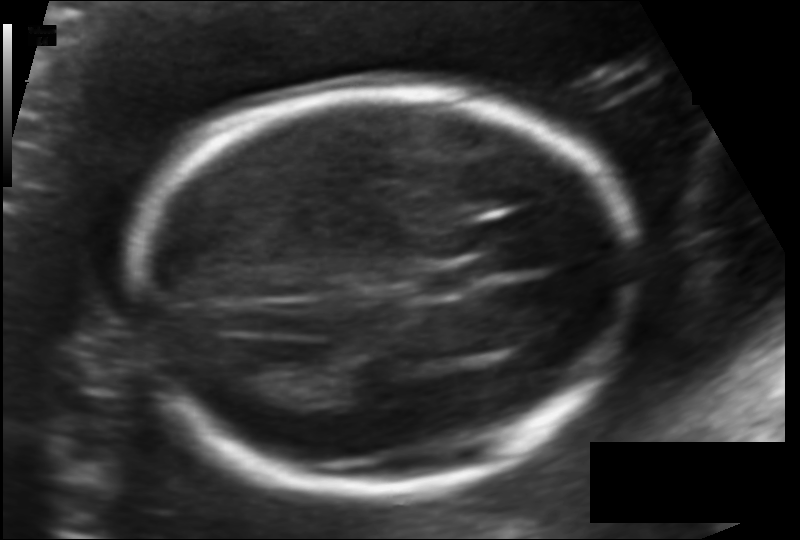
In this fetal head ultrasound, give bounding boxes for the head outline, cavum septum pellucidum (CSP), and lateral ventricle (LV), where visible. Image width: 99.3 mm.

Head: [133,88,636,488]
CSP: [412,262,481,302]
Lateral ventricle: [219,351,297,404]